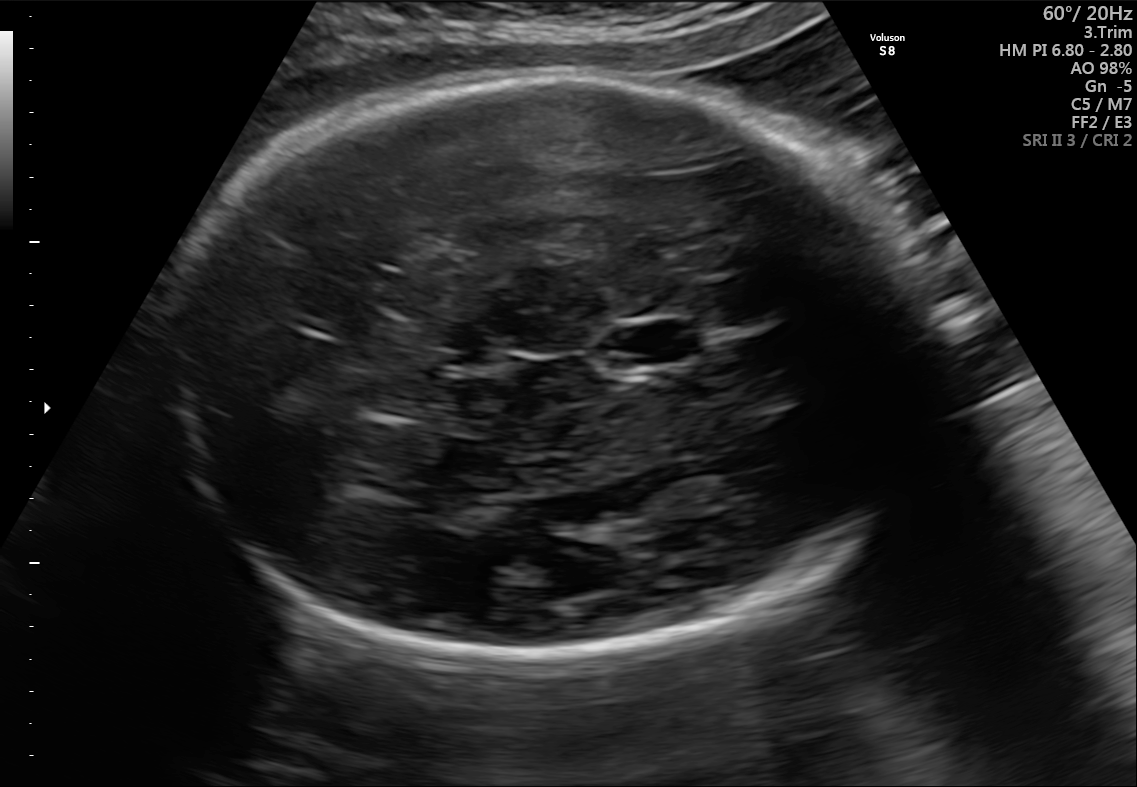
Fetal brain, trans-thalamic plane. Locate the fetal head and, if visible, the cavum septum pellucidum (CSP) and lateral ventricle (LV). Give bounding boxes as [x1,y1,x2,y2].

Head: [155,74,944,663]
CSP: [609,317,702,369]